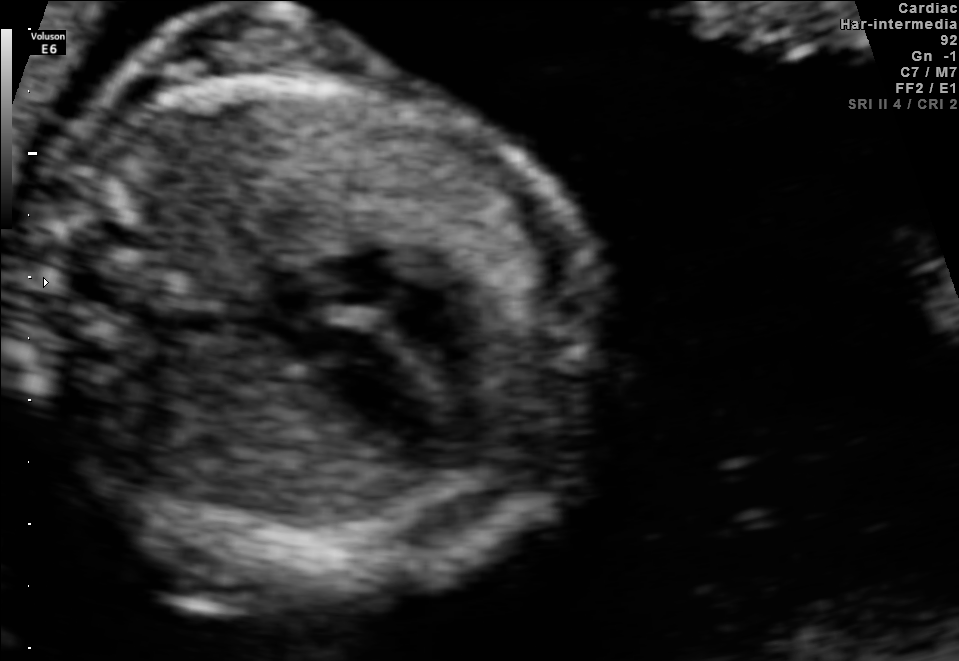
This is a 2D ultrasound frame. Does it show fetal abdomen, fetal brain, fetal femur, fetal thorax, maternal cervix, or other? If it's fetal brain and one of the three standard brain planes (trans-thalamic, trans-cerebellum, trans-ventricular), name which.

Fetal thorax